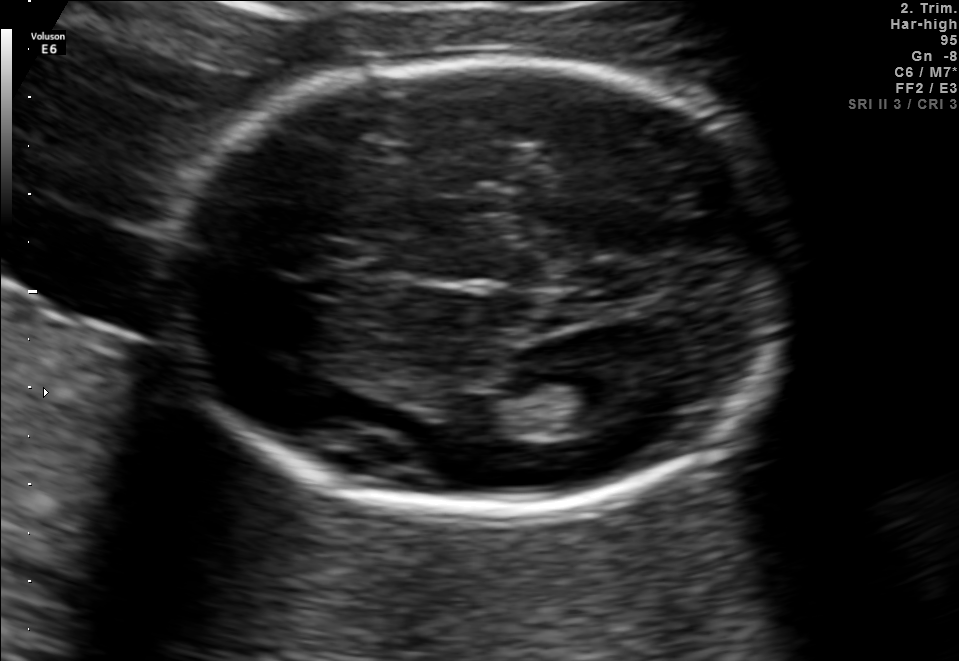
Fetal brain, trans-thalamic plane. Where is the lateral ventricle?

Lateral ventricle bounding box: [523,363,633,436]